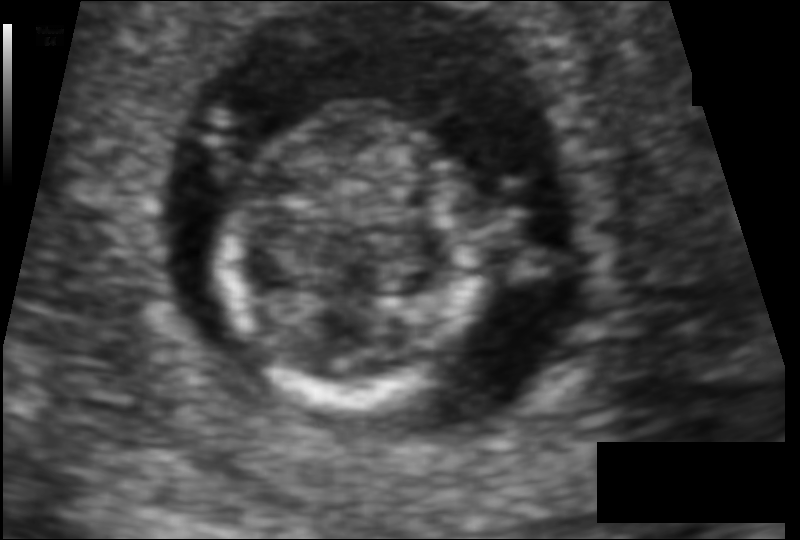
Fetal head ultrasound. Image width: 63.9 mm. Where is the fetal head?

Head bounding box: [220,98,490,419]